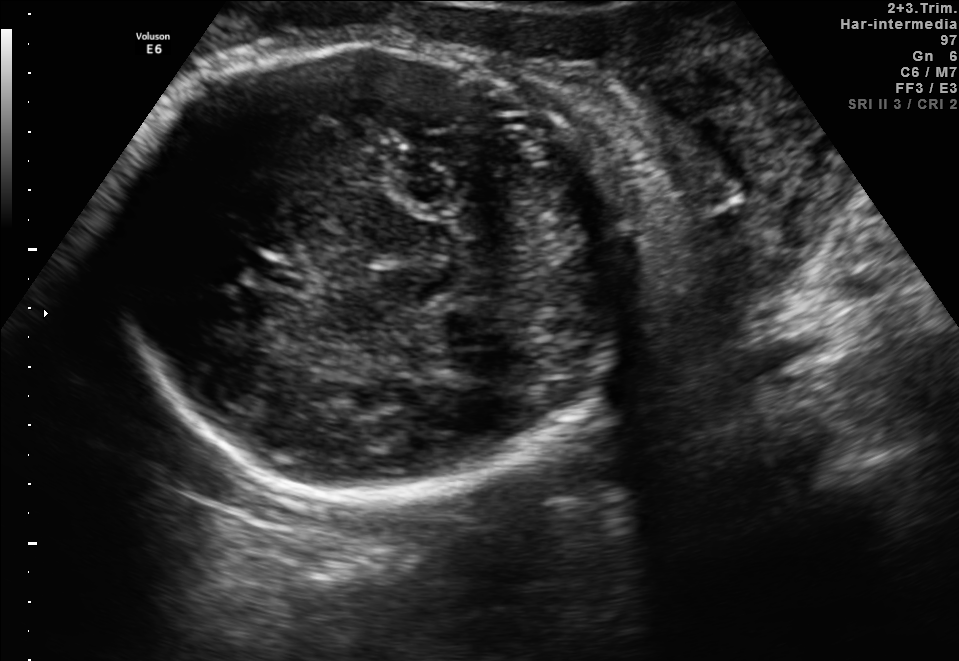
In this fetal brain, trans-thalamic plane, give the bounding box of the cavum septum pellucidum.

[243,247,316,296]